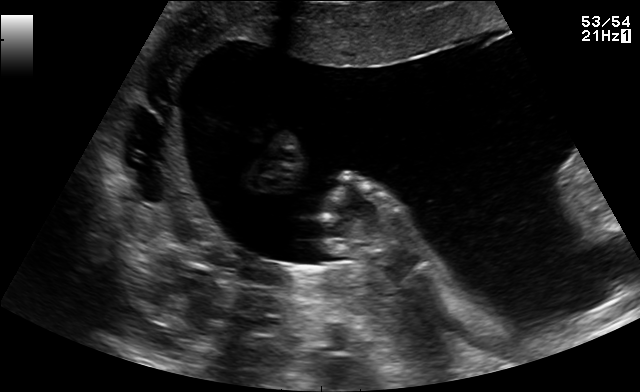
Which standard ultrasound plane is shown: fetal abdomen, fetal brain, fetal femur, fetal thorax, maternal cervix, or other? If it's fetal brain and one of the three standard brain planes (trans-thalamic, trans-cerebellum, trans-ventricular), name which.

Other